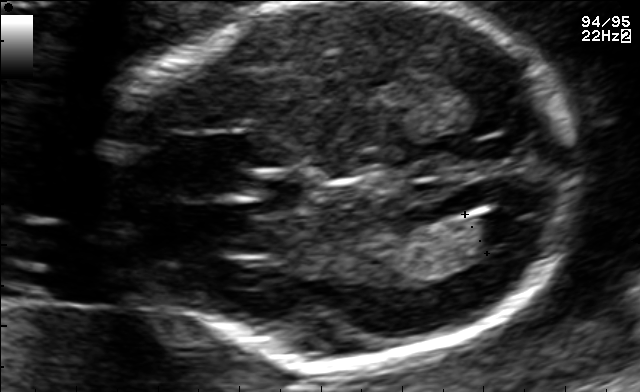
Fetal brain, trans-ventricular plane. Locate the cavum septum pellucidum.

CSP: [236,180,299,210]